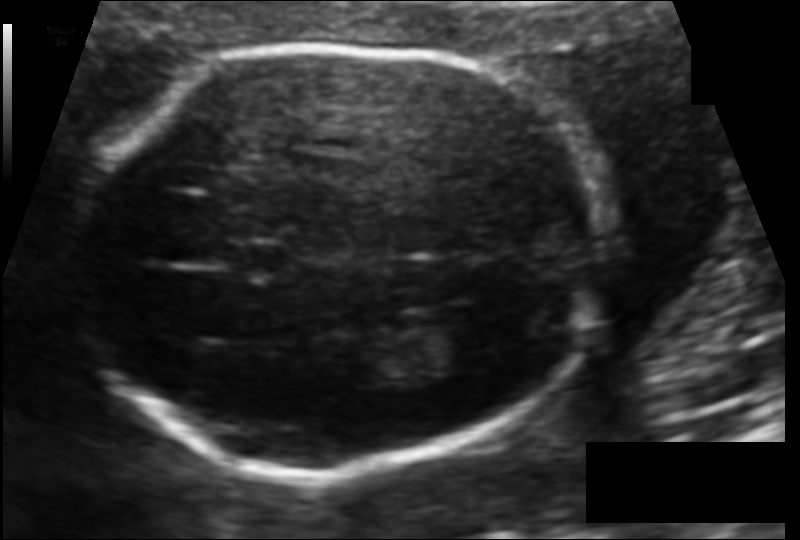
Fetal head ultrasound. Image width: 86.3 mm. Where is the cavum septum pellucidum?

CSP bounding box: [230,244,293,277]